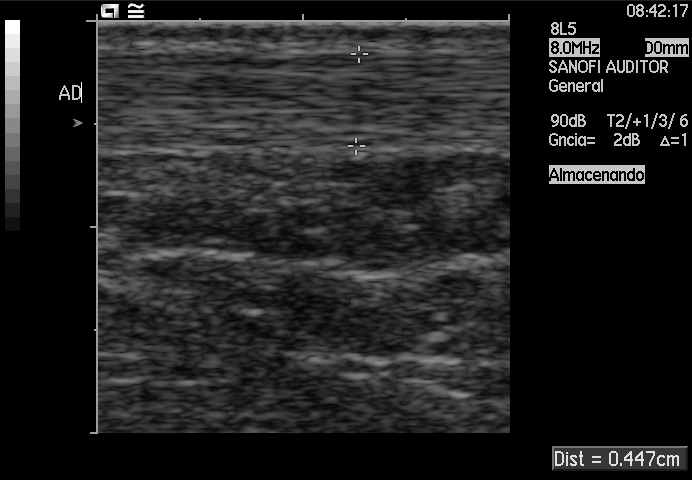
This is a 2D ultrasound frame. Does it show fetal abdomen, fetal brain, fetal femur, fetal thorax, maternal cervix, or other? If it's fetal brain and one of the three standard brain planes (trans-thalamic, trans-cerebellum, trans-ventricular), name which.

Other